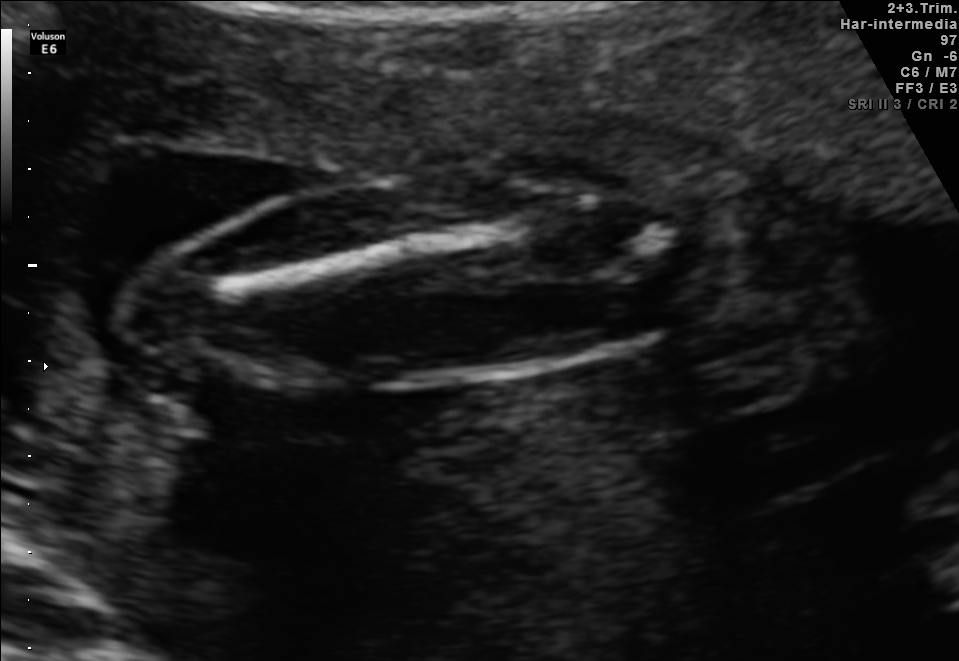
Identify the standard plane in this ultrasound image: fetal abdomen, fetal brain, fetal femur, fetal thorax, maternal cervix, or other. If it's fetal brain and one of the three standard brain planes (trans-thalamic, trans-cerebellum, trans-ventricular), name which.

Fetal femur